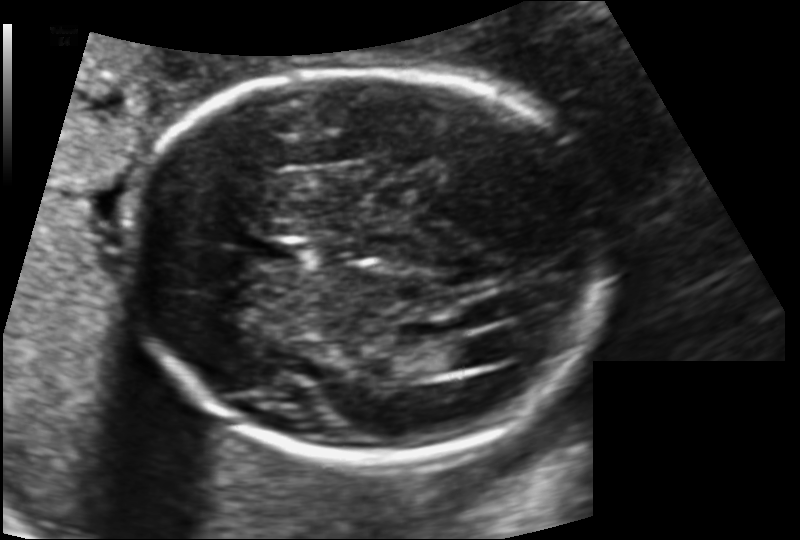
Fetal head ultrasound. Image width: 107.8 mm. Locate the fetal head and, if visible, the cavum septum pellucidum (CSP) and lateral ventricle (LV). Give bounding boxes as [x1,y1,x2,y2].

Head: [123,68,611,457]
CSP: [254,237,312,266]
Lateral ventricle: [437,335,492,372]